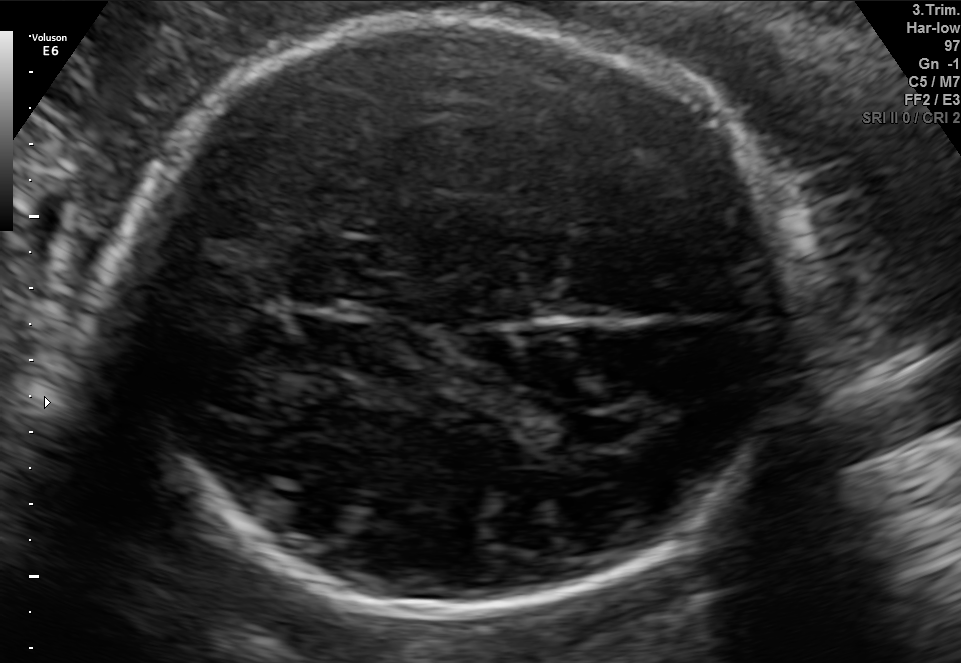
In this fetal brain, trans-thalamic plane, give bounding boxes for the head outline, cavum septum pellucidum (CSP), and lateral ventricle (LV), where visible.

Head: [131,14,800,627]